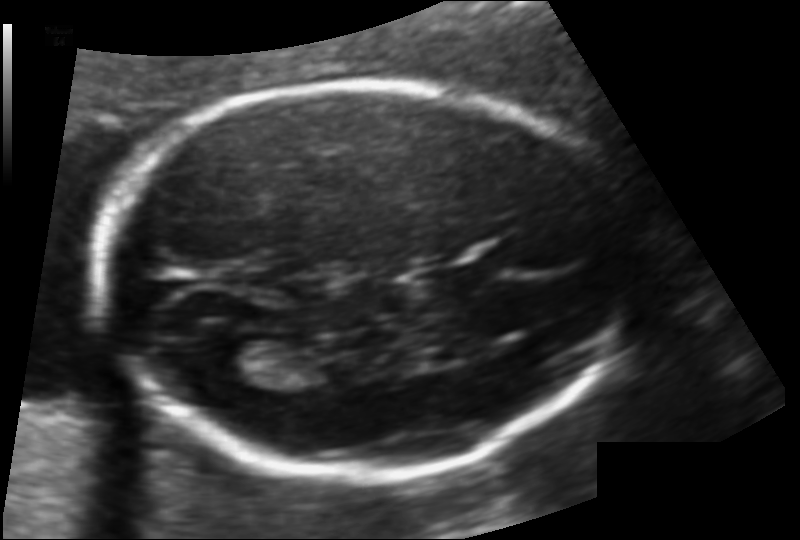
Fetal head ultrasound. Image width: 93.3 mm. Give [x1,y1,x2,y2] bounding boxes for each visible structure among: fetal head, CSP, LV.

Head: [98,81,621,477]
CSP: [430,258,490,301]
Lateral ventricle: [200,339,280,379]